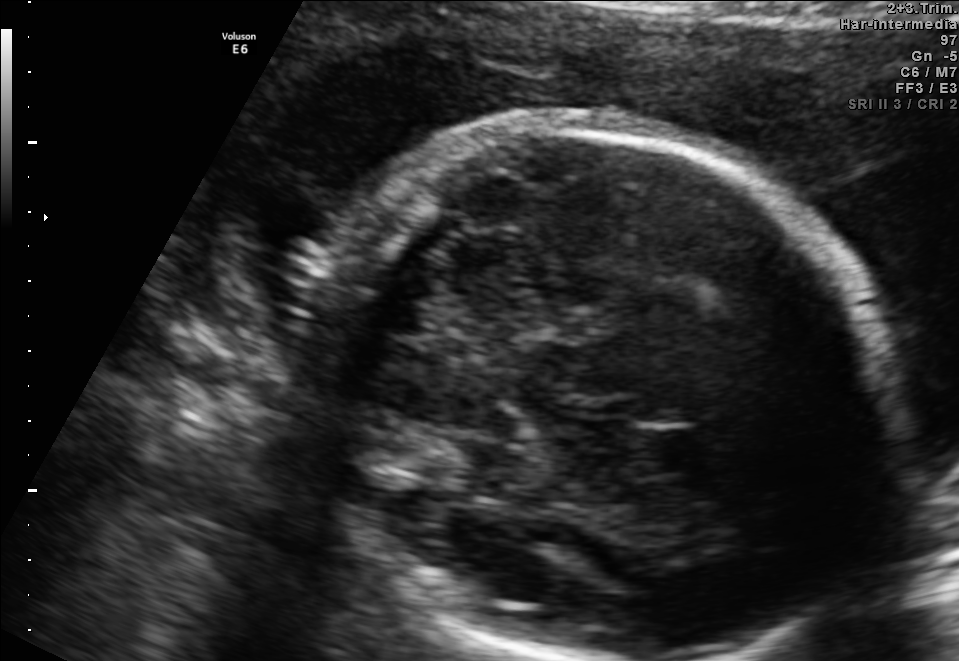
In this fetal brain, trans-thalamic plane, give the bounding box of the cavum septum pellucidum.

[641,427,712,473]